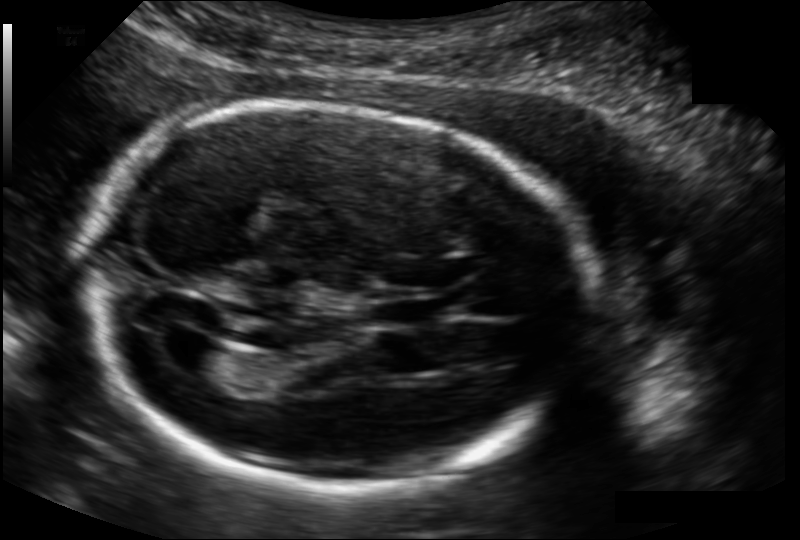
Measure the fetal head circumference shown in this ultrasound image. Image width: 107.6 mm.

Head circumference: 192.3 mm.